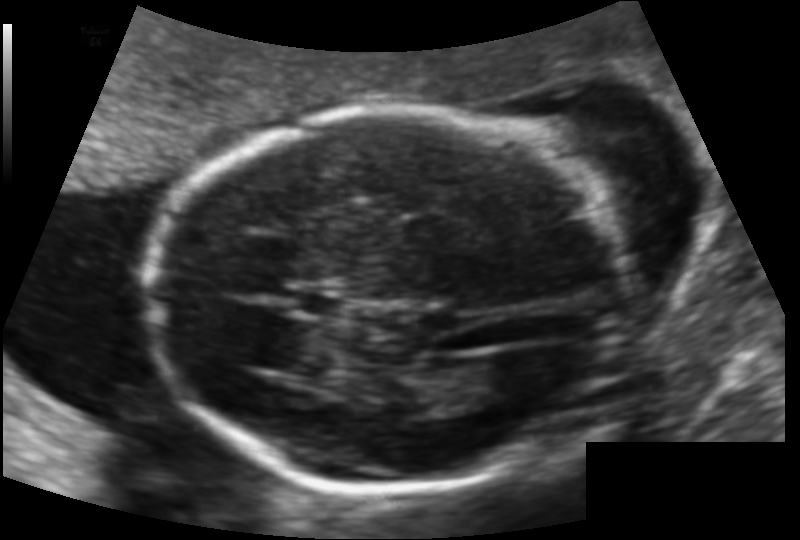
Fetal head ultrasound. Image width: 94.5 mm. Locate the fetal head.

Head: [150,109,620,491]